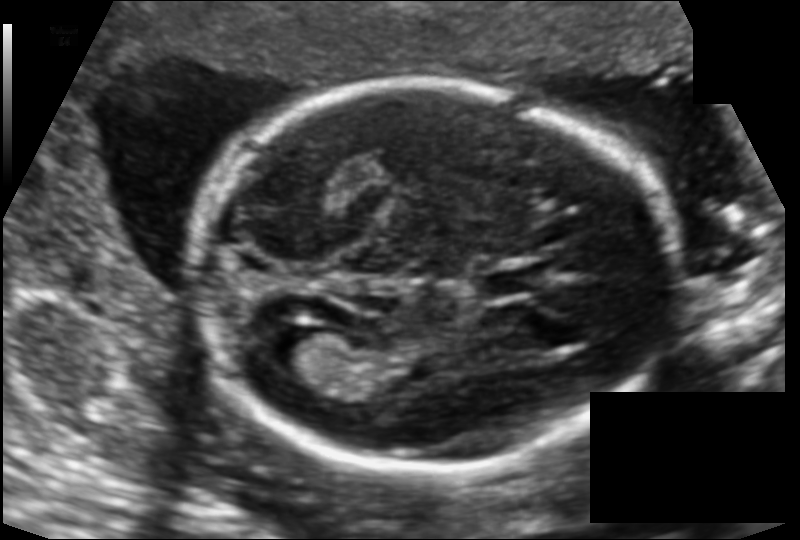
Fetal head ultrasound. Image width: 98.8 mm. Where is the fetal head?

Head bounding box: [192,83,678,469]